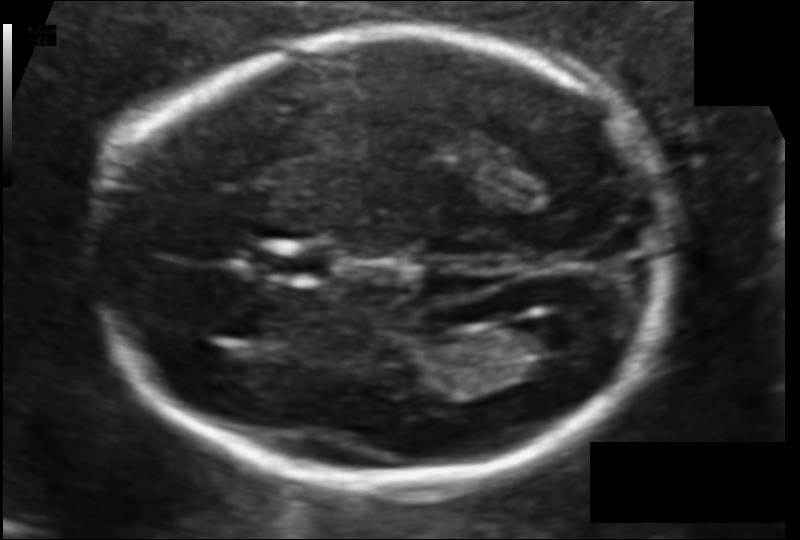
In this fetal head ultrasound, give the bounding box of the lateral ventricle. Image width: 85.0 mm.

[496,307,600,383]